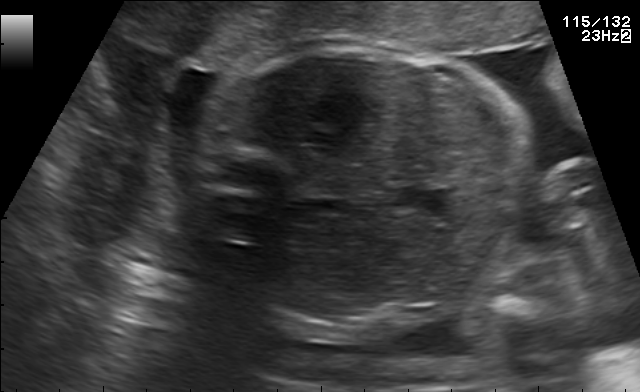
This is a 2D ultrasound frame. Does it show fetal abdomen, fetal brain, fetal femur, fetal thorax, maternal cervix, or other? If it's fetal brain and one of the three standard brain planes (trans-thalamic, trans-cerebellum, trans-ventricular), name which.

Fetal abdomen